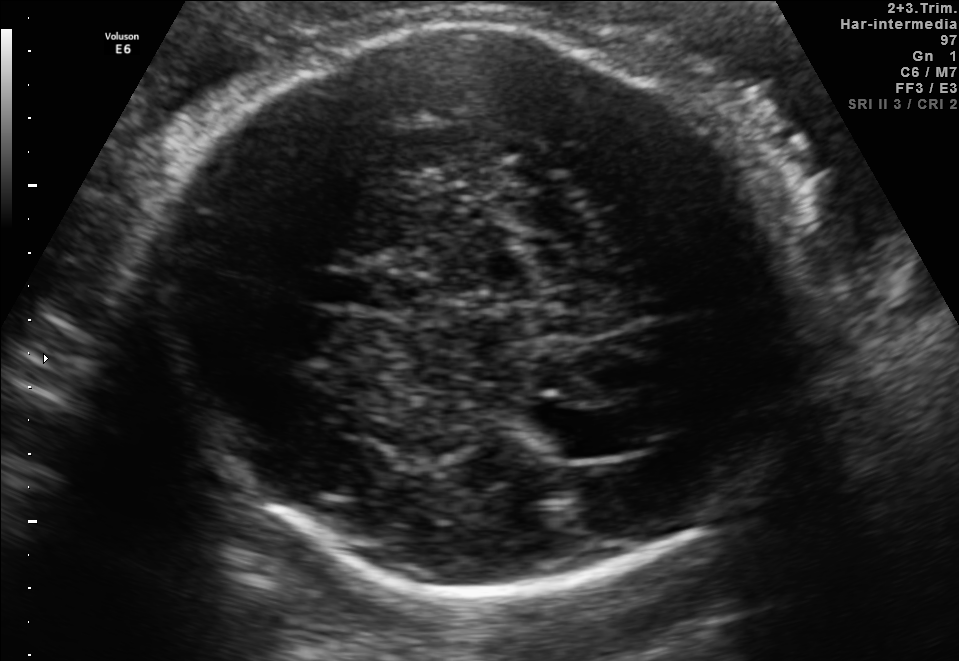
Fetal brain, trans-thalamic plane. Where is the fetal head?

Head bounding box: [148,20,831,591]